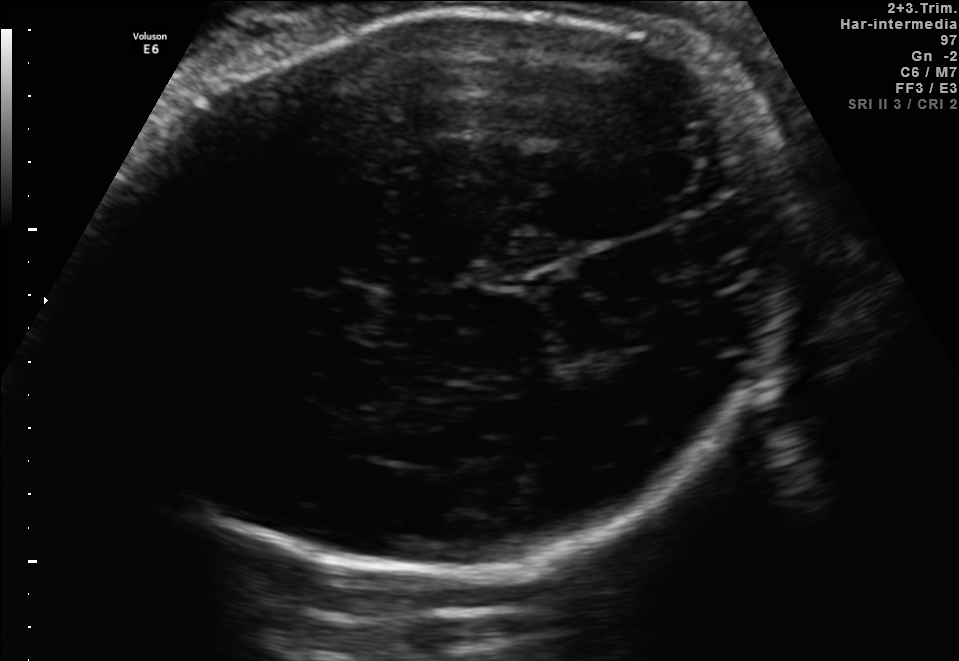
In this fetal brain, trans-thalamic plane, give the bounding box of the fetal head.

[98,6,797,571]